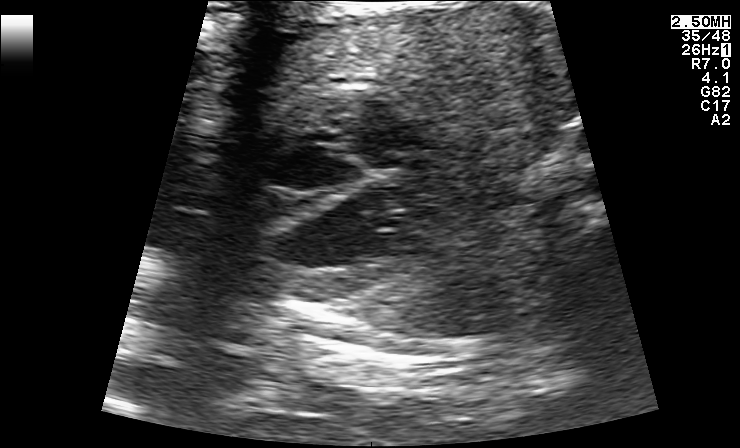
This is a 2D ultrasound frame. Does it show fetal abdomen, fetal brain, fetal femur, fetal thorax, maternal cervix, or other? If it's fetal brain and one of the three standard brain planes (trans-thalamic, trans-cerebellum, trans-ventricular), name which.

Fetal thorax